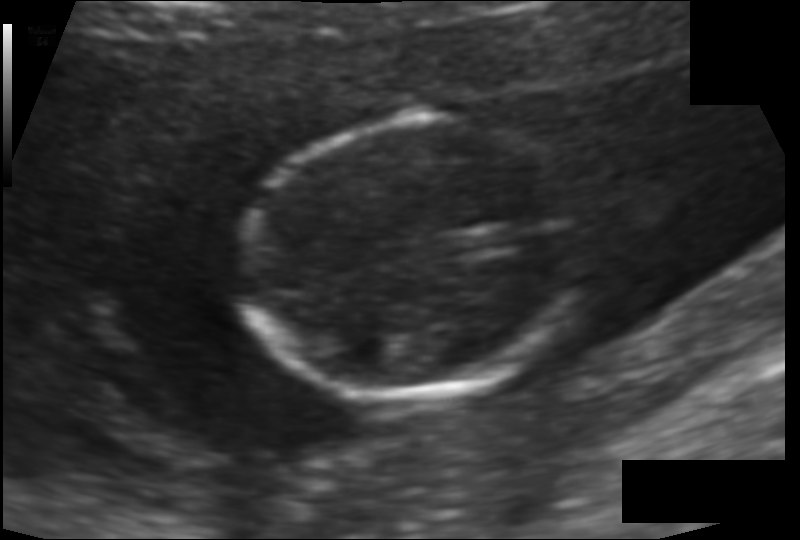
In this fetal head ultrasound, give bounding boxes for the head outline, cavum septum pellucidum (CSP), and lateral ventricle (LV), where visible. Image width: 77.6 mm.

Head: [246,118,586,396]